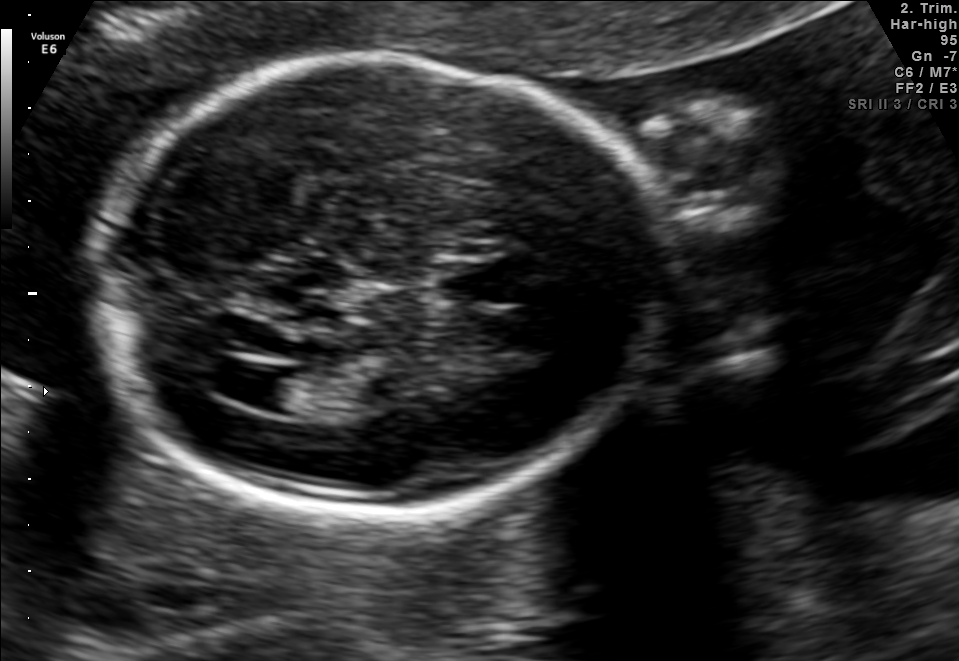
Fetal brain, trans-ventricular plane. Give [x1,y1,x2,y2] bounding boxes for each visible structure among: fetal head, CSP, LV.

Head: [84,49,685,522]
CSP: [426,261,527,303]
Lateral ventricle: [210,356,303,417]